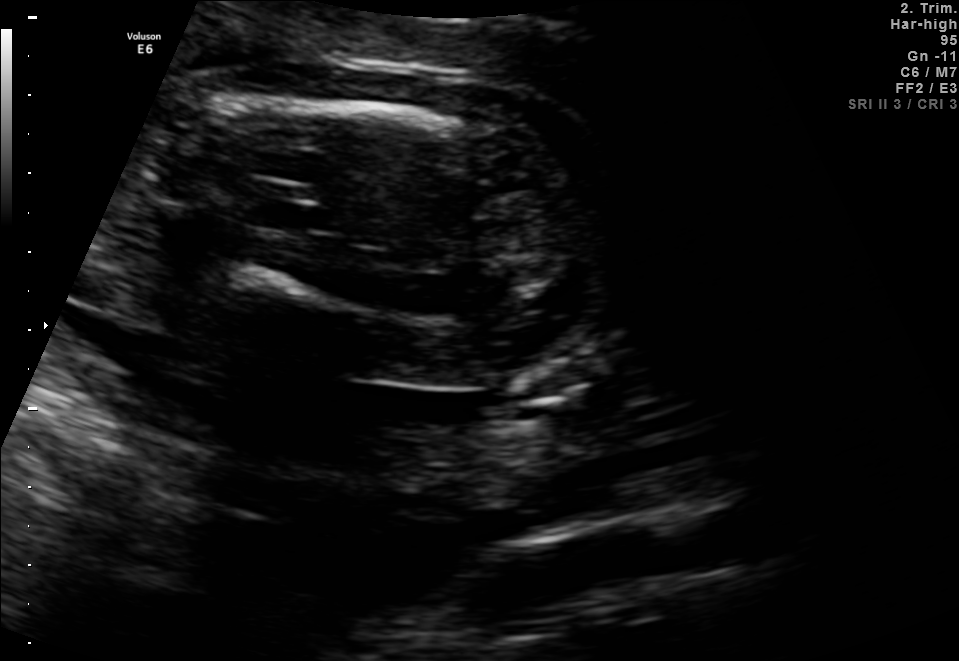
This is a 2D ultrasound frame. Does it show fetal abdomen, fetal brain, fetal femur, fetal thorax, maternal cervix, or other? If it's fetal brain and one of the three standard brain planes (trans-thalamic, trans-cerebellum, trans-ventricular), name which.

Fetal femur